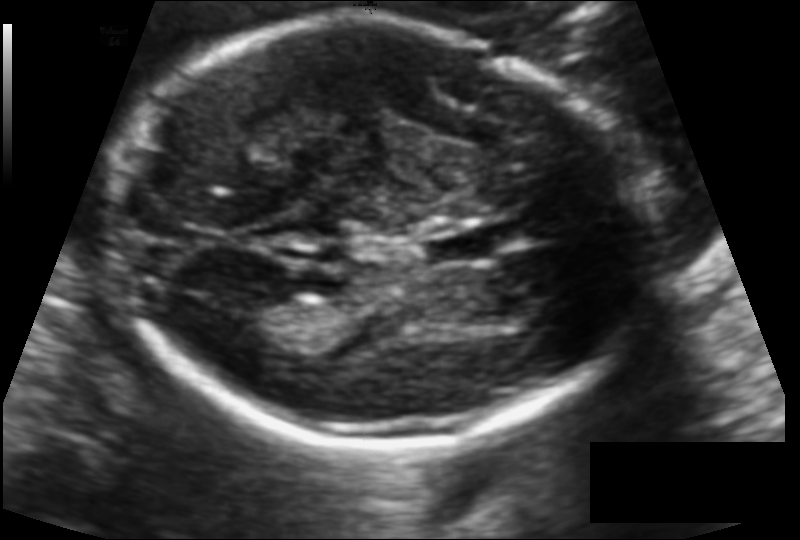
In this fetal head ultrasound, give bounding boxes for the head outline, cavum septum pellucidum (CSP), and lateral ventricle (LV), where visible. Image width: 90.9 mm.

Head: [110,20,650,444]
CSP: [417,221,499,270]
Lateral ventricle: [231,287,309,345]